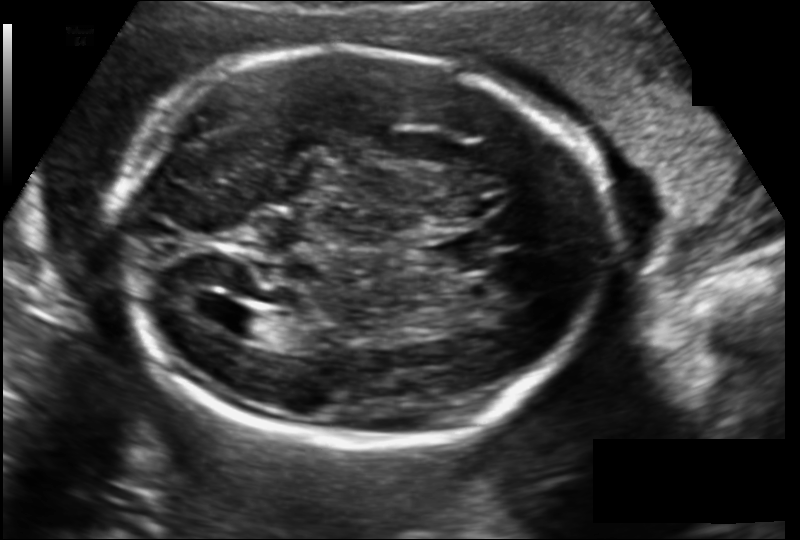
Fetal head ultrasound. Image width: 119.2 mm. Where is the fetal head?

Head bounding box: [113,48,606,443]